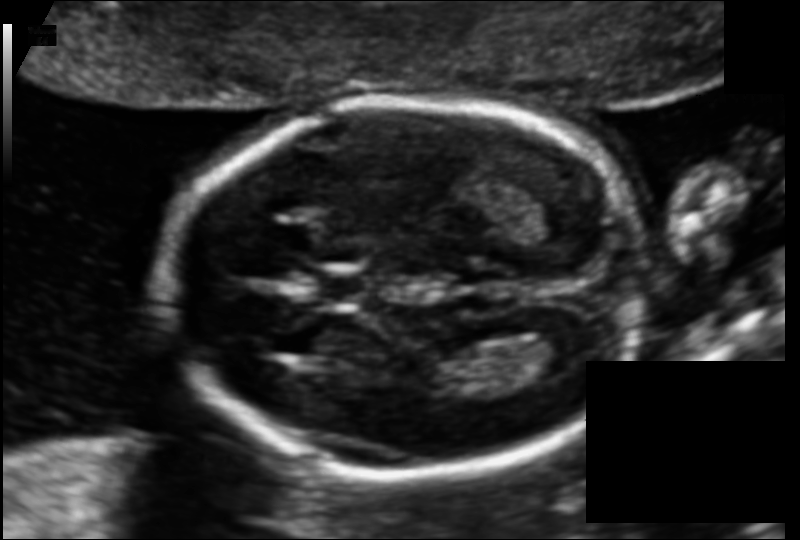
In this fetal head ultrasound, give the bounding box of the fetal head. Image width: 87.9 mm.

[160,100,638,474]